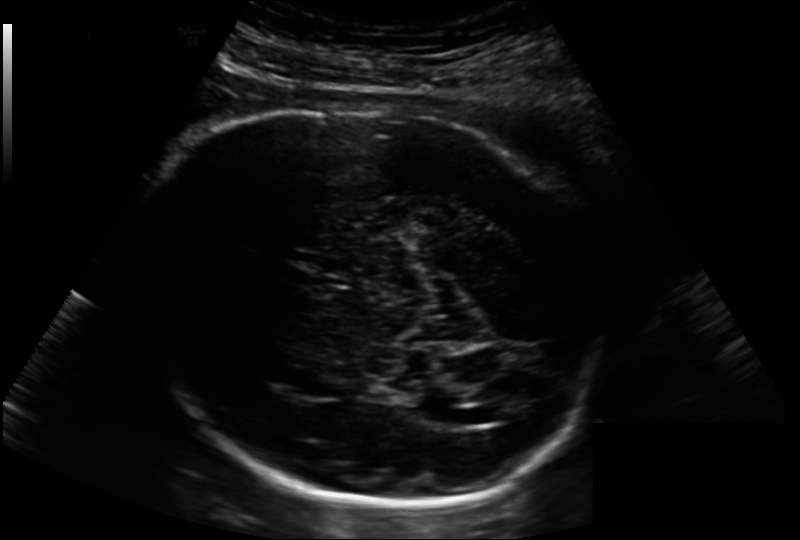
Fetal head ultrasound. Image width: 161.6 mm. Locate the fetal head.

Head: [123,105,601,502]